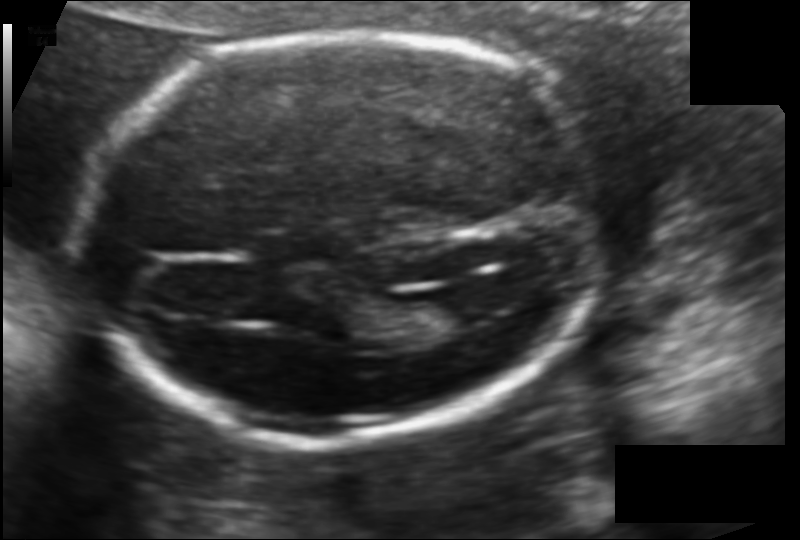
Fetal head ultrasound. Image width: 94.7 mm. Where is the lateral ventricle?

Lateral ventricle bounding box: [396,289,477,342]